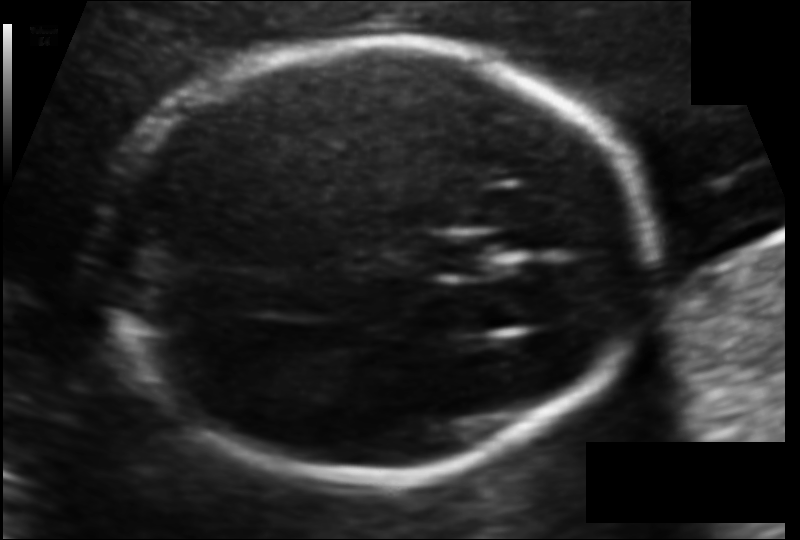
Fetal head ultrasound. Image width: 83.5 mm. Locate the cavum septum pellucidum.

CSP: [429,235,497,278]